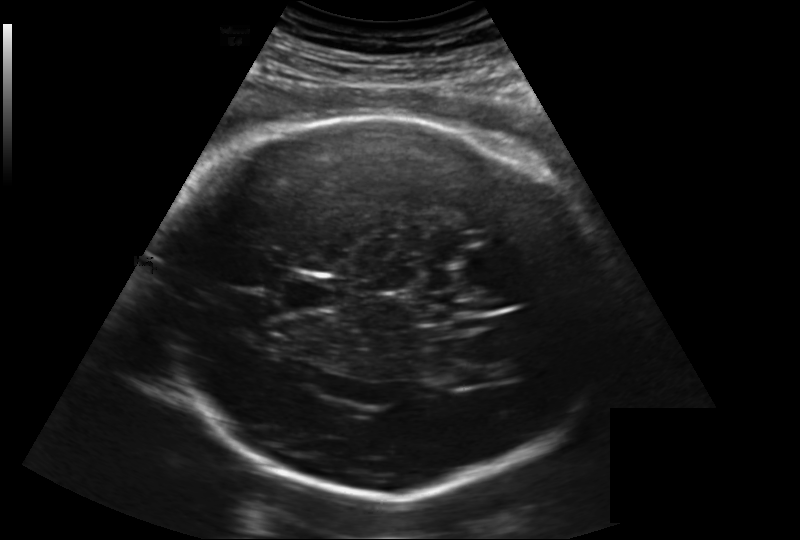
Estimate the fetal head circumference from this 2D ultrasound.

Head circumference: 293.4 mm (image width 175.3 mm).